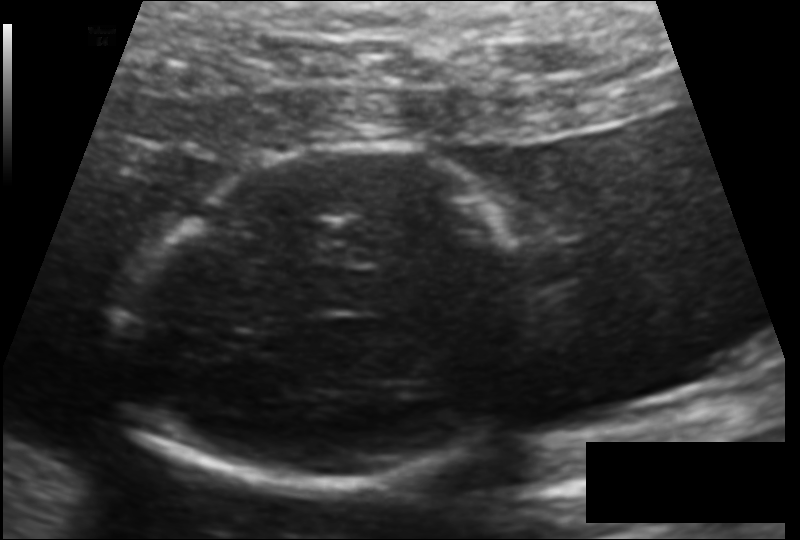
Measure the fetal head circumference shown in this ultrasound image. Image width: 99.4 mm.

Head circumference: 155.6 mm.